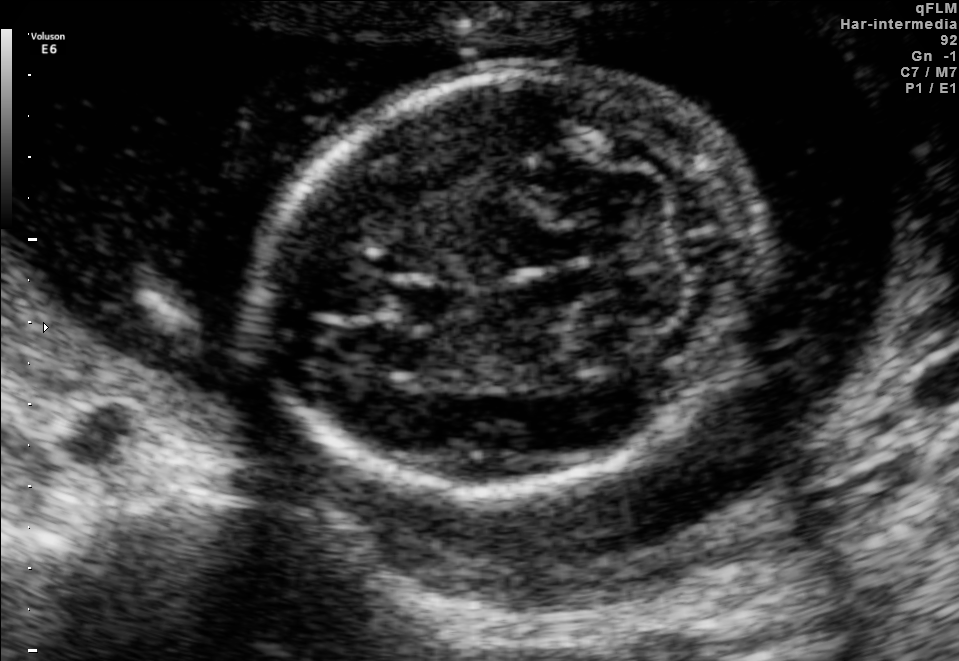
Fetal brain, trans-cerebellum plane. Where is the cavum septum pellucidum?

CSP bounding box: [395,279,469,325]